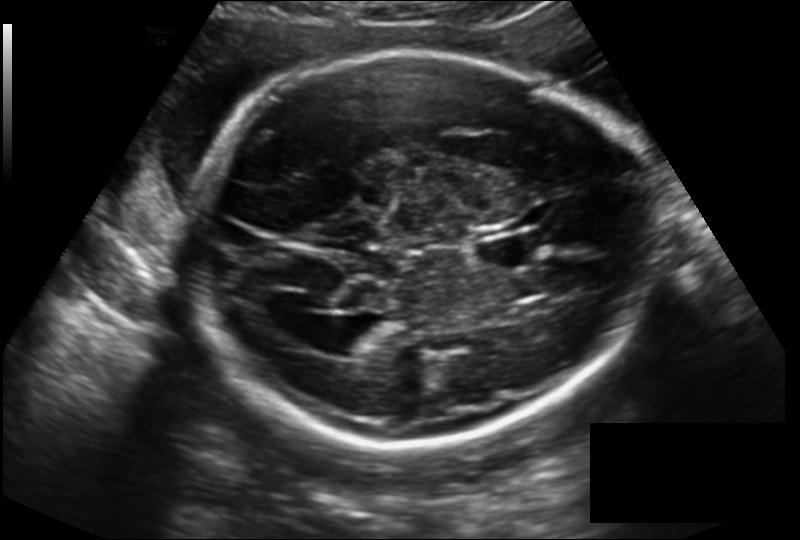
Fetal head ultrasound. Image width: 155.0 mm. Give [x1,y1,x2,y2] bounding boxes for each visible structure among: fetal head, CSP, LV.

Head: [187,51,648,446]
CSP: [473,225,546,277]
Lateral ventricle: [313,313,385,360]